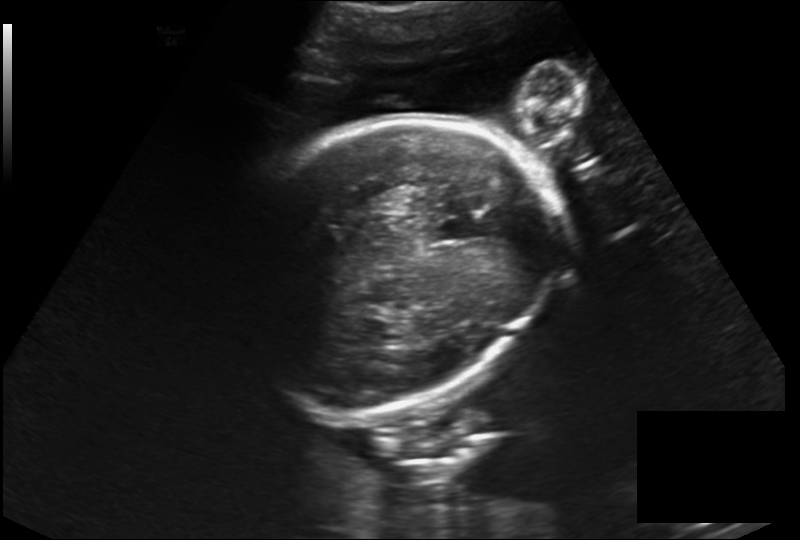
Fetal head ultrasound. Image width: 184.3 mm. Locate the fetal head.

Head: [228,118,549,413]